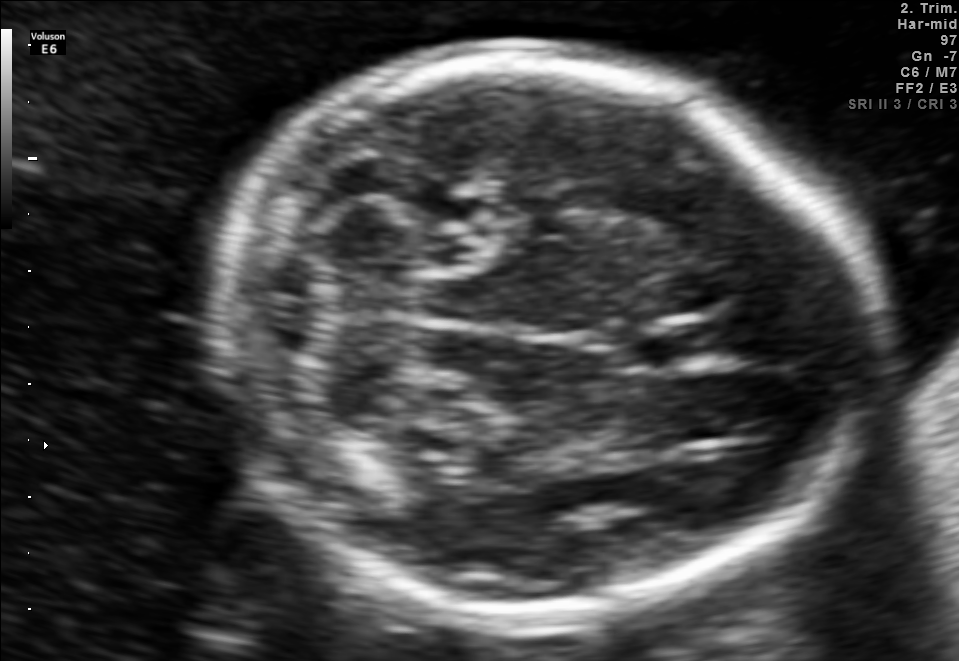
Classify this ultrasound image as one of these — fetal abdomen, fetal brain, fetal femur, fetal thorax, maternal cervix, or other. If it's fetal brain and one of the three standard brain planes (trans-thalamic, trans-cerebellum, trans-ventricular), name which.

Fetal brain (trans-cerebellum plane)